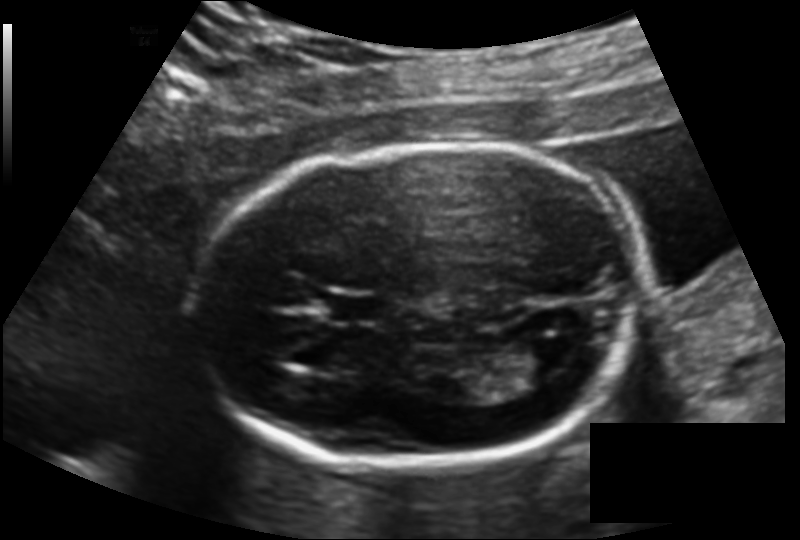
Fetal head ultrasound. Image width: 109.3 mm. Locate the cavum septum pellucidum.

CSP: [327,296,381,323]